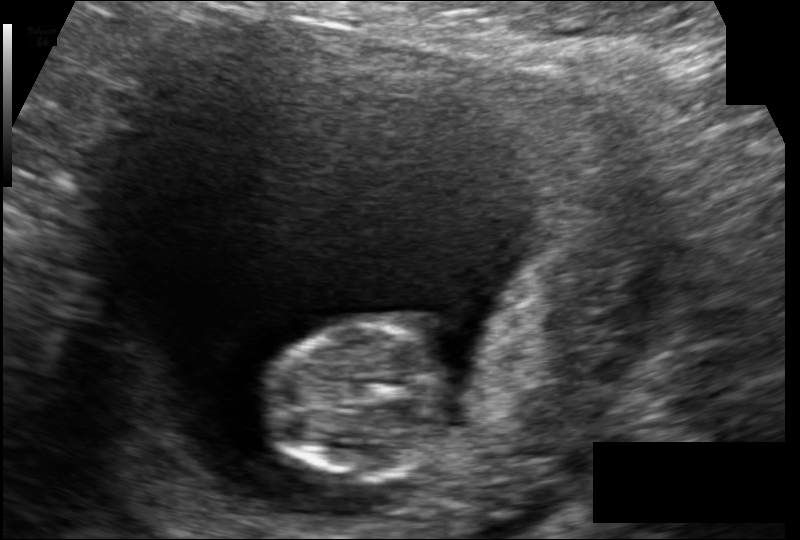
Fetal head ultrasound. Image width: 93.6 mm. Locate the fetal head.

Head: [263,323,449,482]